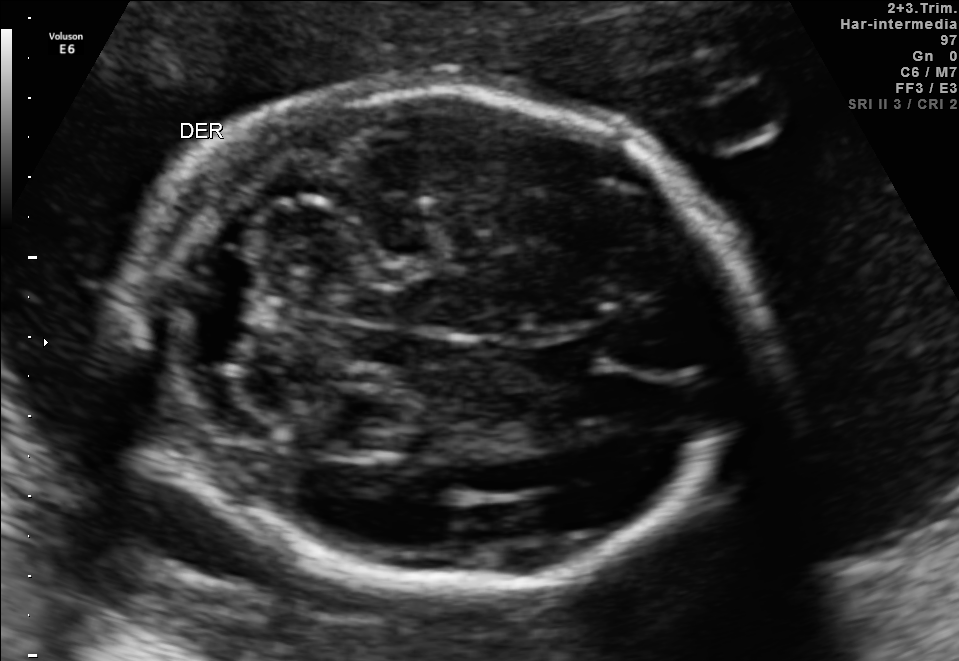
Fetal brain, trans-cerebellum plane. Where is the cavum septum pellucidum?

CSP bounding box: [517,327,616,391]